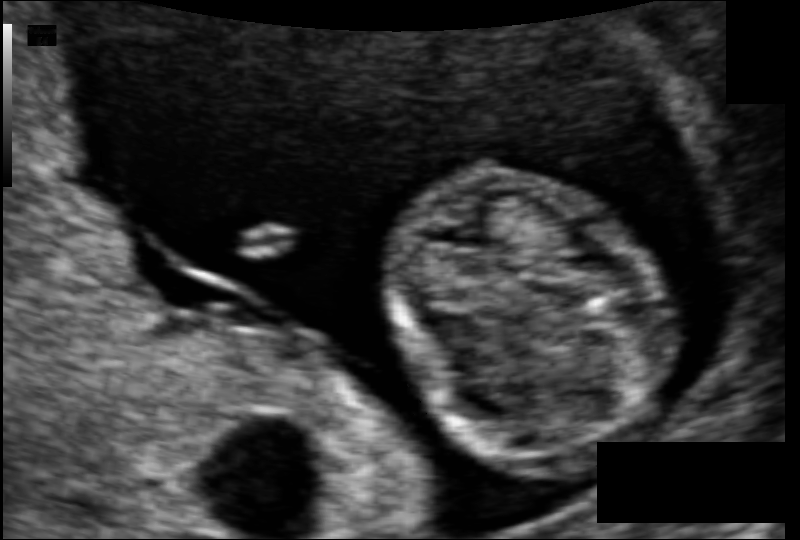
In this fetal head ultrasound, give bounding boxes for the head outline, cavum septum pellucidum (CSP), and lateral ventricle (LV), where visible. Image width: 59.6 mm.

Head: [387,163,668,460]